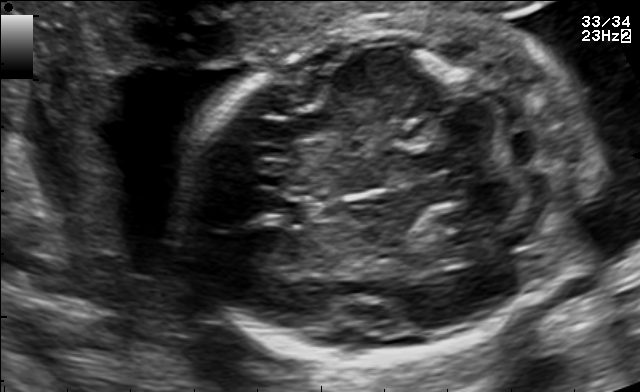
In this fetal brain, trans-cerebellum plane, give bounding boxes for the head outline, cavum septum pellucidum (CSP), and lateral ventricle (LV), where visible.

Head: [182,13,595,353]
CSP: [275,198,320,229]